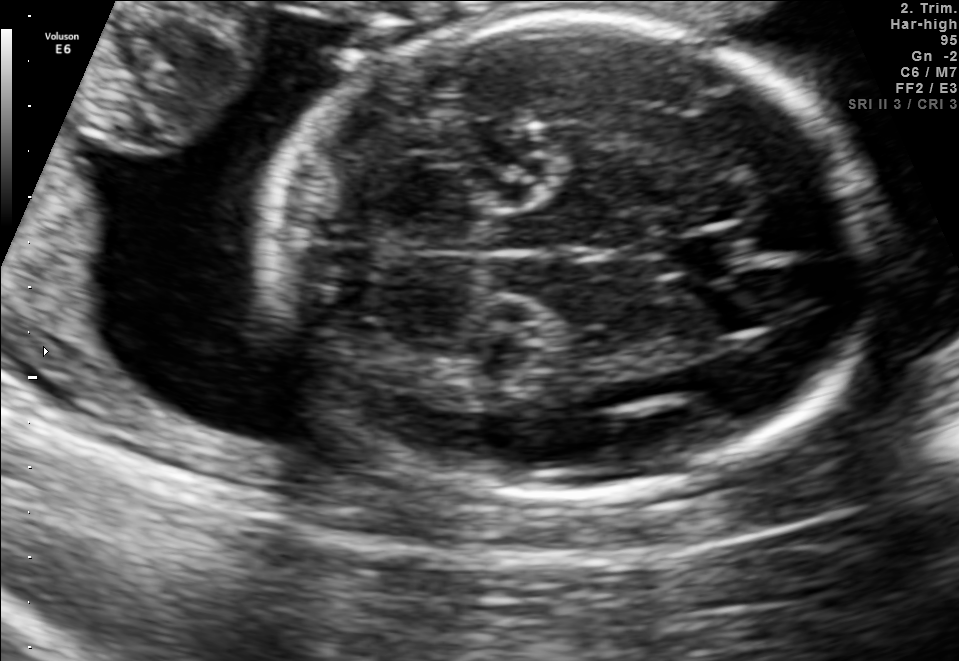
Identify the standard plane in this ultrasound image: fetal abdomen, fetal brain, fetal femur, fetal thorax, maternal cervix, or other. If it's fetal brain and one of the three standard brain planes (trans-thalamic, trans-cerebellum, trans-ventricular), name which.

Fetal brain (trans-cerebellum plane)